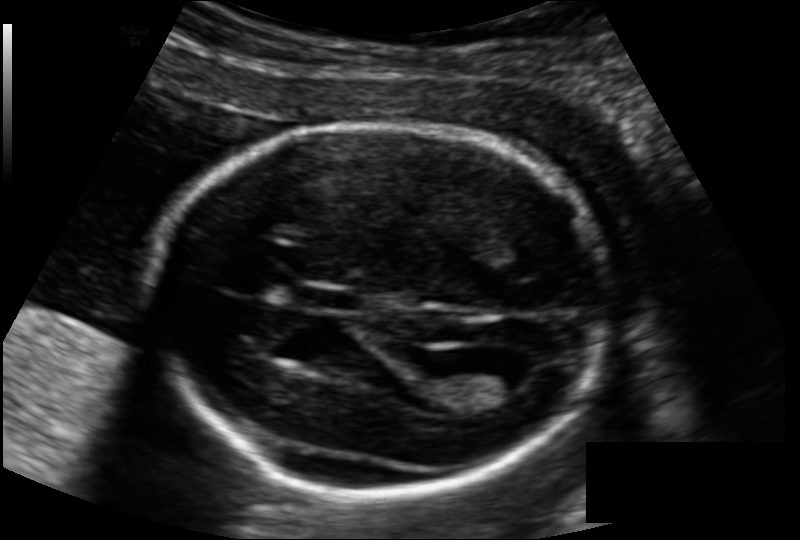
Fetal head ultrasound. Image width: 106.7 mm. Locate the cavum septum pellucidum.

CSP: [295,280,355,315]